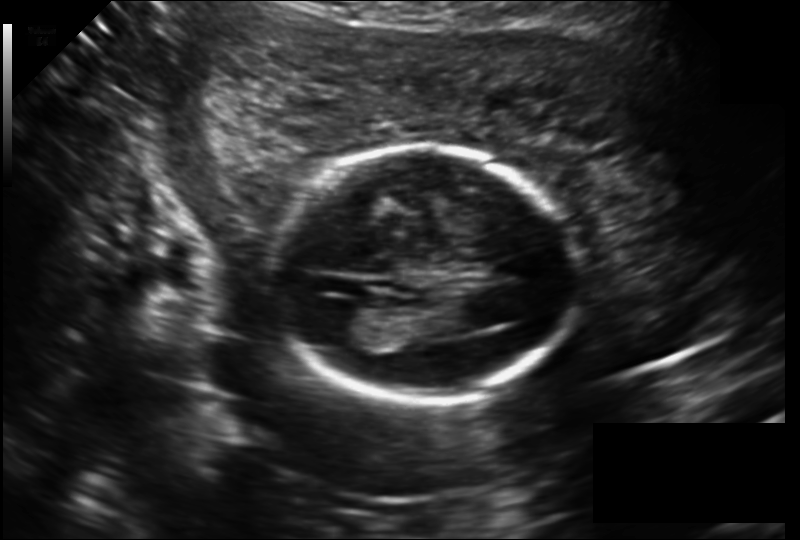
From this fetal ultrasound, estimate the head circumference (image width 142.0 mm).

Head circumference: 161.8 mm.